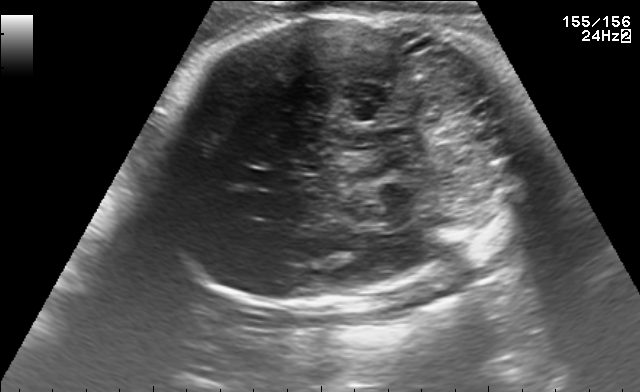
Fetal brain, trans-cerebellum plane. Give [x1,y1,x2,y2] bounding boxes for each visible structure among: fetal head, CSP, LV.

Head: [147,8,526,306]